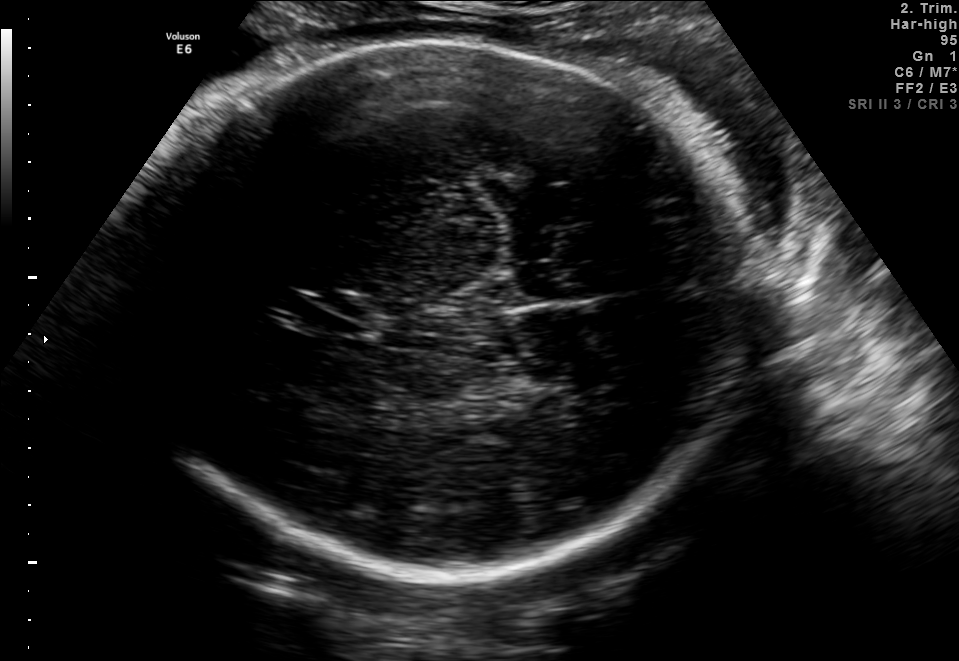
Fetal brain, trans-thalamic plane. Locate the fetal head and, if visible, the cavum septum pellucidum (CSP) and lateral ventricle (LV). Give bounding boxes as [x1,y1,x2,y2].

Head: [124,43,749,576]